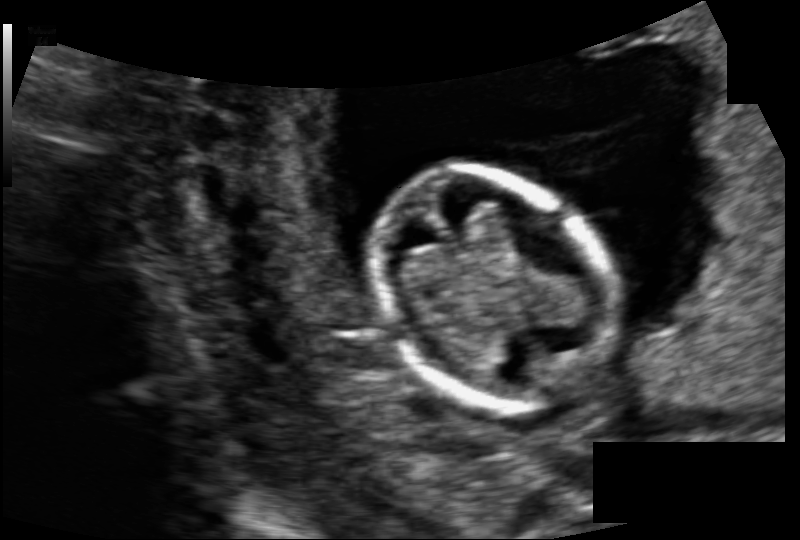
Fetal head ultrasound. Image width: 83.3 mm. Locate the fetal head and, if visible, the cavum septum pellucidum (CSP) and lateral ventricle (LV). Give bounding boxes as [x1,y1,x2,y2].

Head: [373,167,607,410]